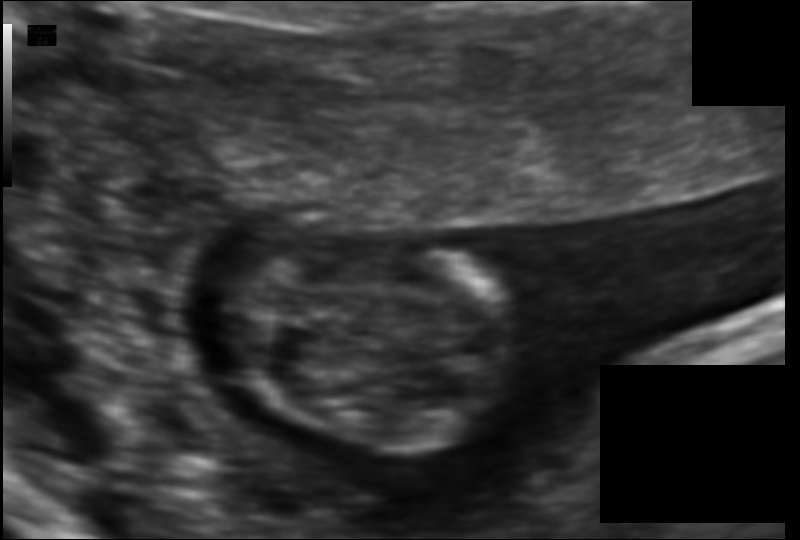
What is the fetal head circumference? Image width is 62.1 mm.

62.1 mm